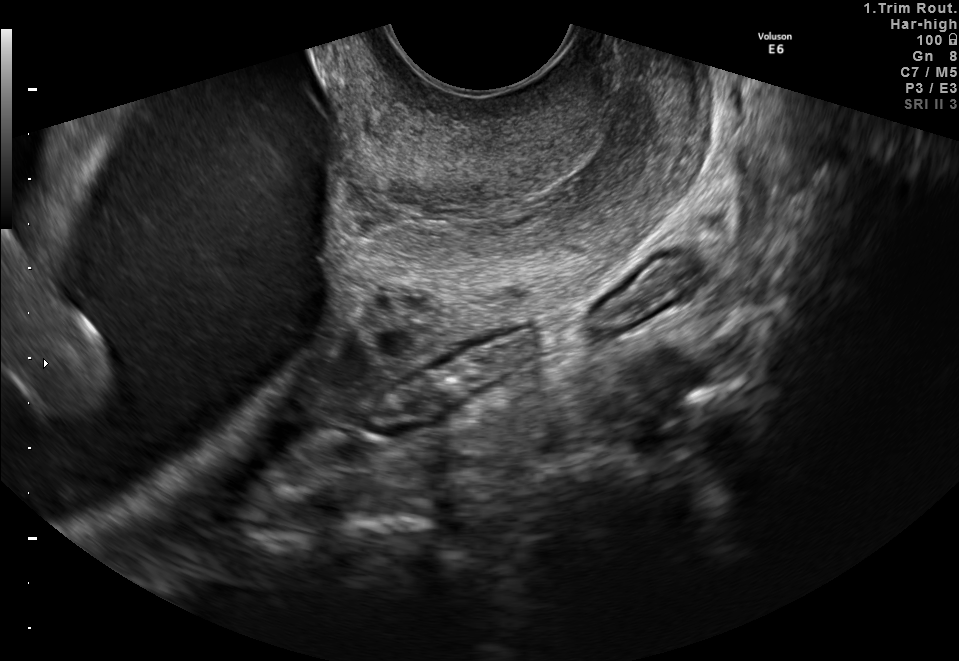
Classify this ultrasound image as one of these — fetal abdomen, fetal brain, fetal femur, fetal thorax, maternal cervix, or other. If it's fetal brain and one of the three standard brain planes (trans-thalamic, trans-cerebellum, trans-ventricular), name which.

Maternal cervix